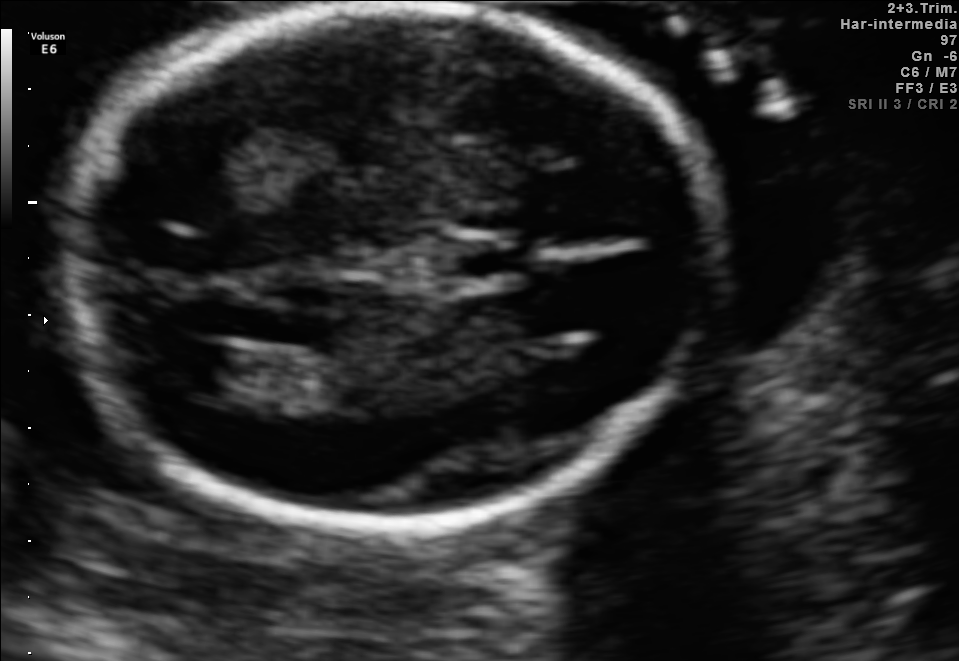
Fetal brain, trans-ventricular plane. Where is the fetal head?

Head bounding box: [59,7,718,536]